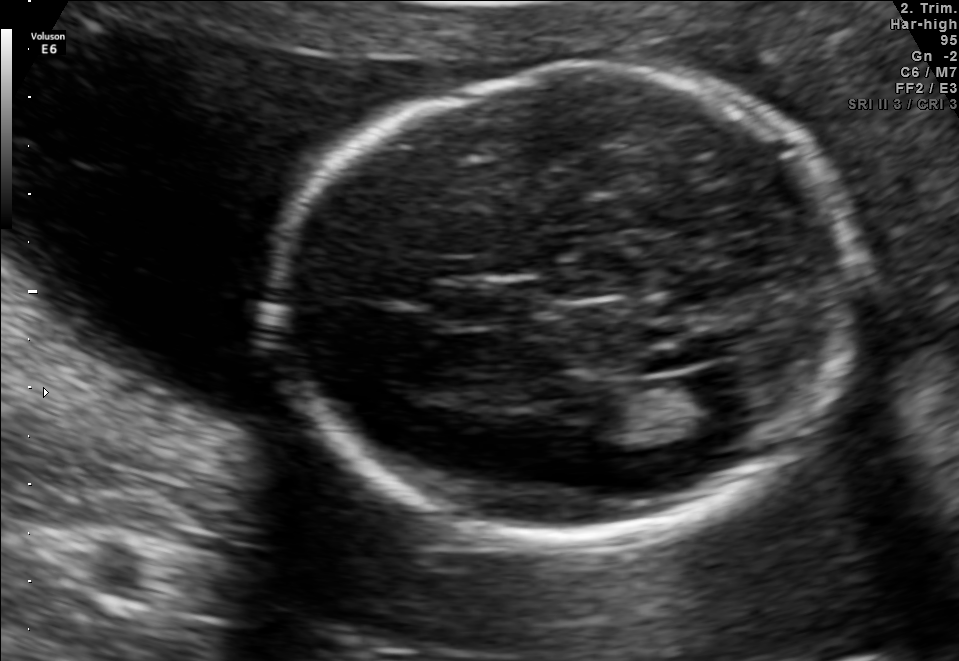
Fetal brain, trans-ventricular plane. Locate the fetal head and, if visible, the cavum septum pellucidum (CSP) and lateral ventricle (LV). Give bounding boxes as [x1,y1,x2,y2].

Head: [263,54,870,551]
CSP: [437,285,534,323]
Lateral ventricle: [672,361,764,432]